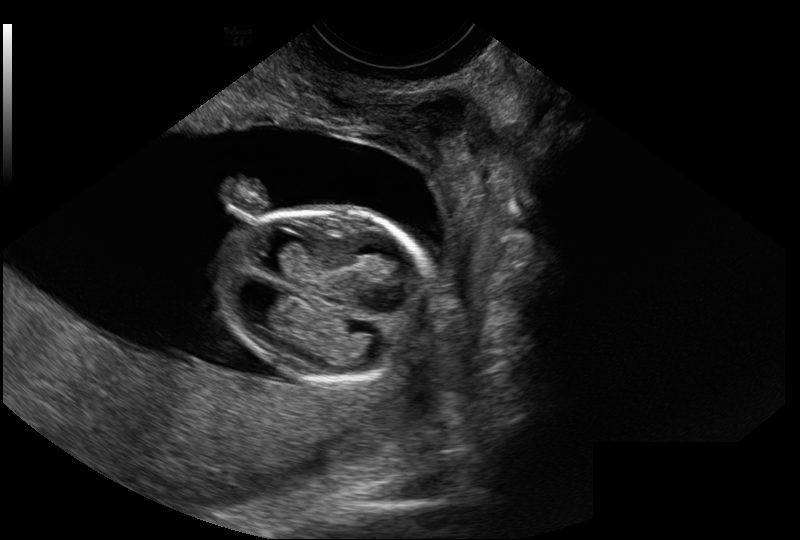
Fetal head ultrasound. Image width: 91.6 mm. Locate the fetal head.

Head: [216,210,435,382]